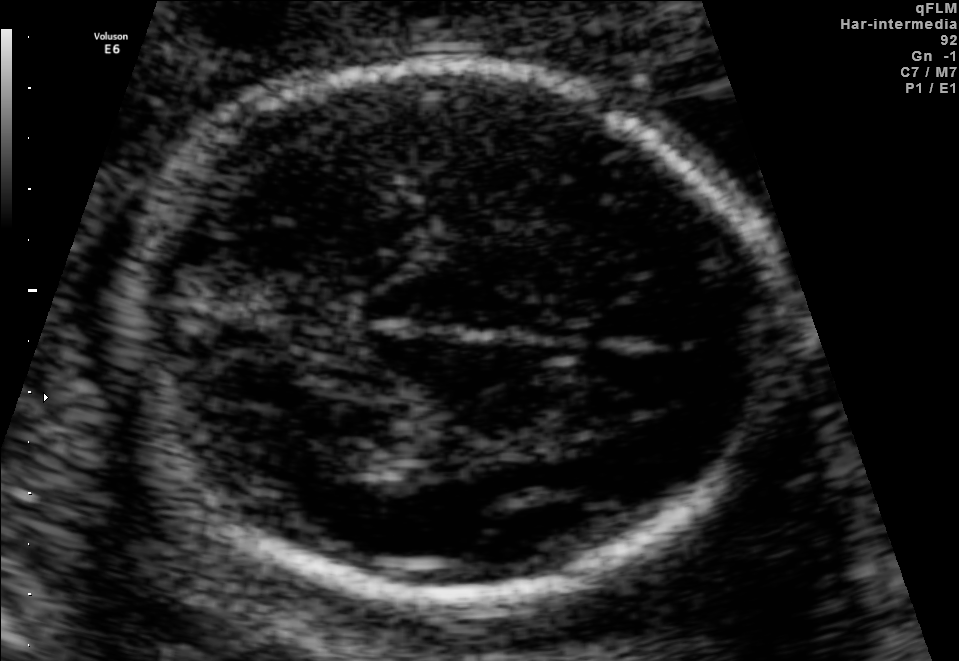
Fetal brain, trans-thalamic plane. Give [x1,y1,x2,y2] bounding boxes for each visible structure among: fetal head, CSP, LV.

Head: [130,63,789,596]